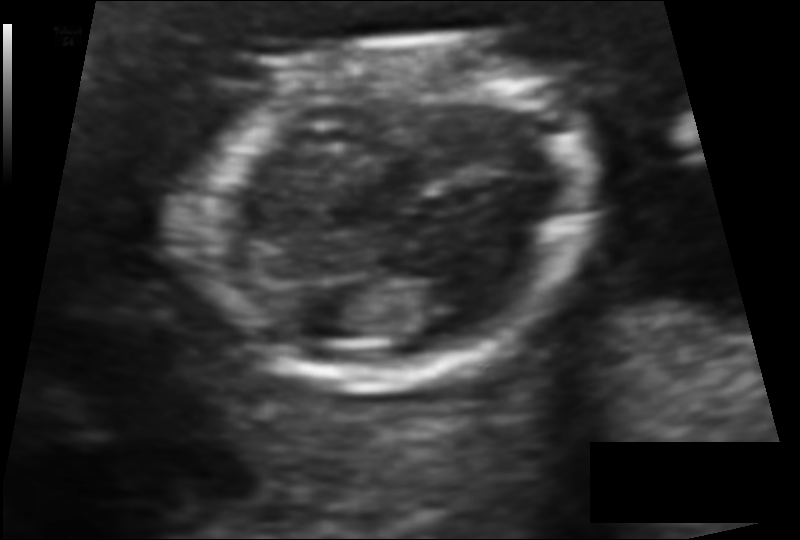
Fetal head ultrasound. Image width: 72.9 mm. Where is the fetal head?

Head bounding box: [203,40,591,389]